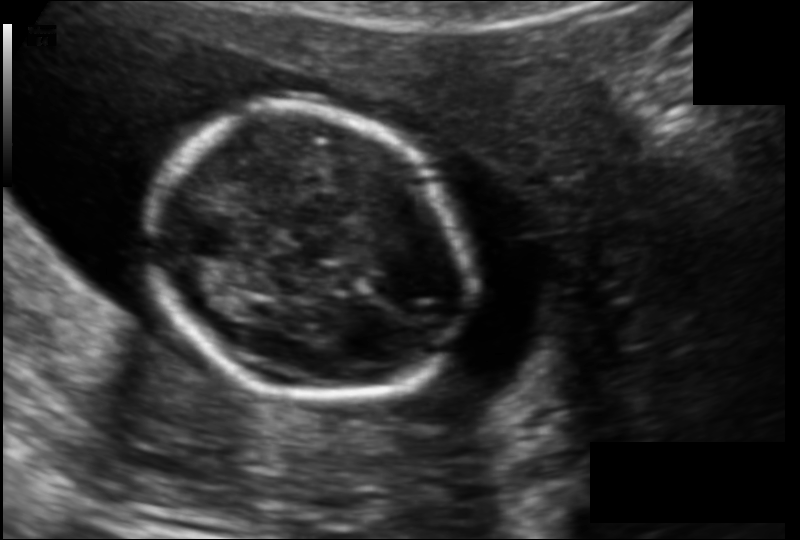
Estimate the fetal head circumference from this 2D ultrasound.

Head circumference: 122.9 mm (image width 98.4 mm).